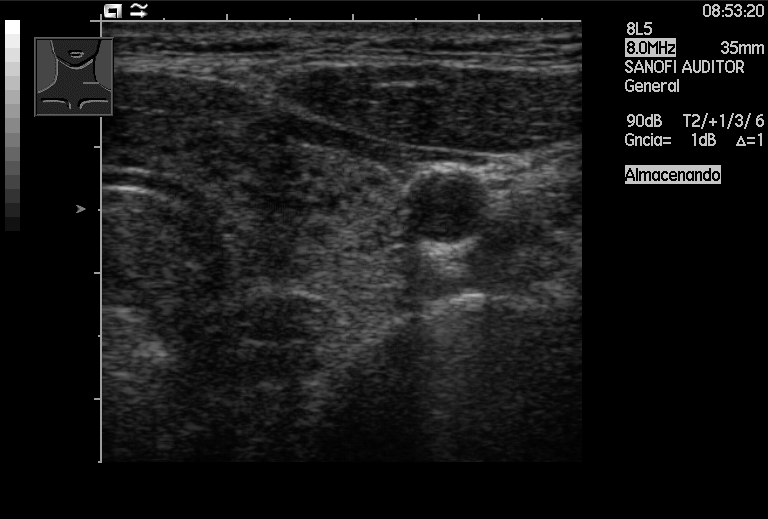
Identify the standard plane in this ultrasound image: fetal abdomen, fetal brain, fetal femur, fetal thorax, maternal cervix, or other. If it's fetal brain and one of the three standard brain planes (trans-thalamic, trans-cerebellum, trans-ventricular), name which.

Other